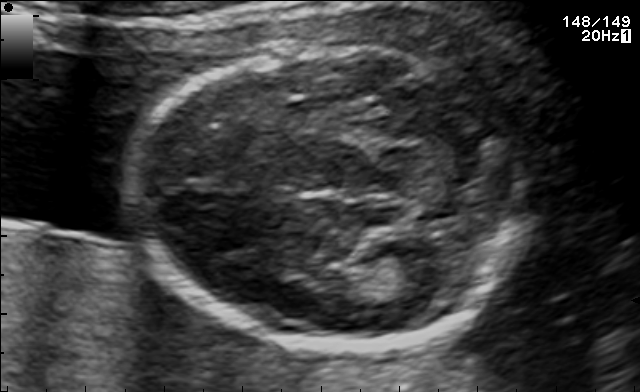
Fetal brain, trans-thalamic plane. Give [x1,y1,x2,y2] bounding boxes for each visible structure among: fetal head, CSP, LV.

Head: [133,47,521,347]